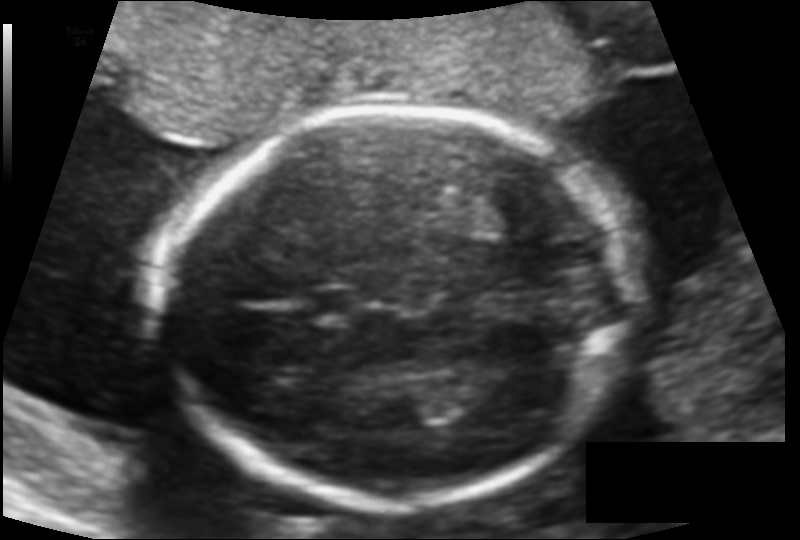
What is the fetal head circumference? Image width is 97.0 mm.

169.7 mm